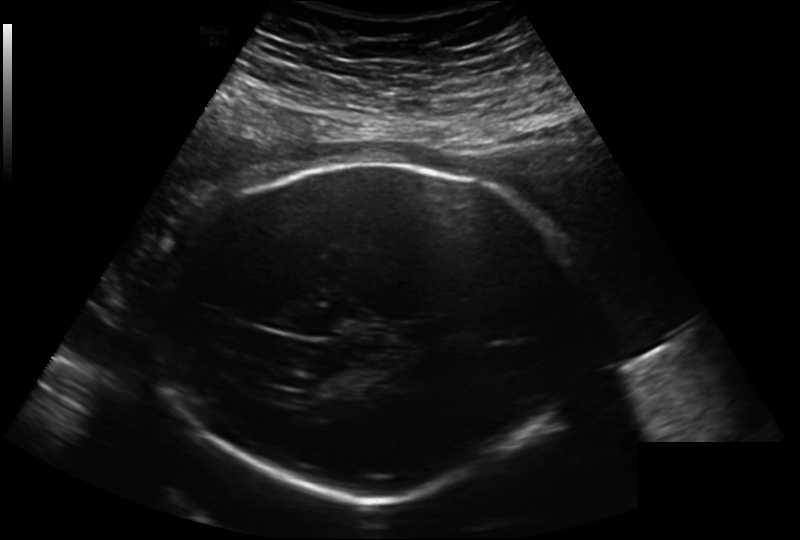
Fetal head ultrasound. Image width: 192.6 mm. Locate the fetal head.

Head: [159,163,582,498]